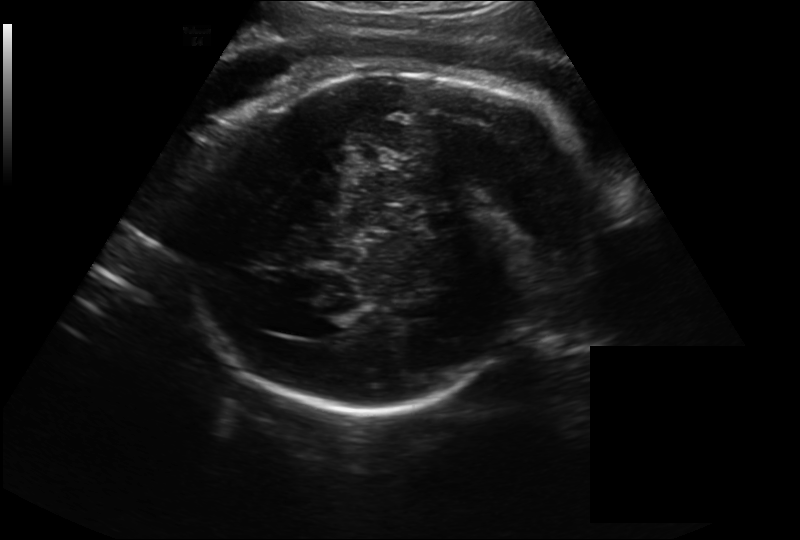
Measure the fetal head circumference shown in this ultrasound image. Image width: 209.3 mm.

Head circumference: 312.5 mm.